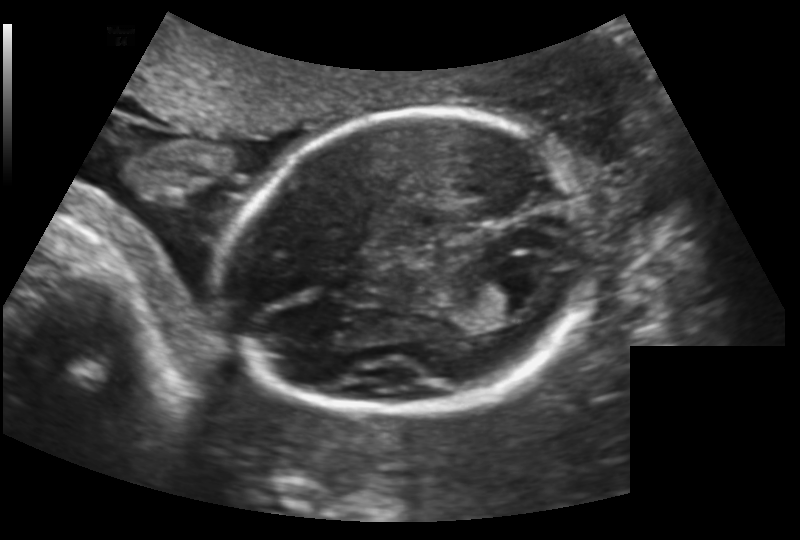
Fetal head ultrasound. Image width: 127.5 mm. Locate the lateral ventricle.

Lateral ventricle: [485,261,561,322]